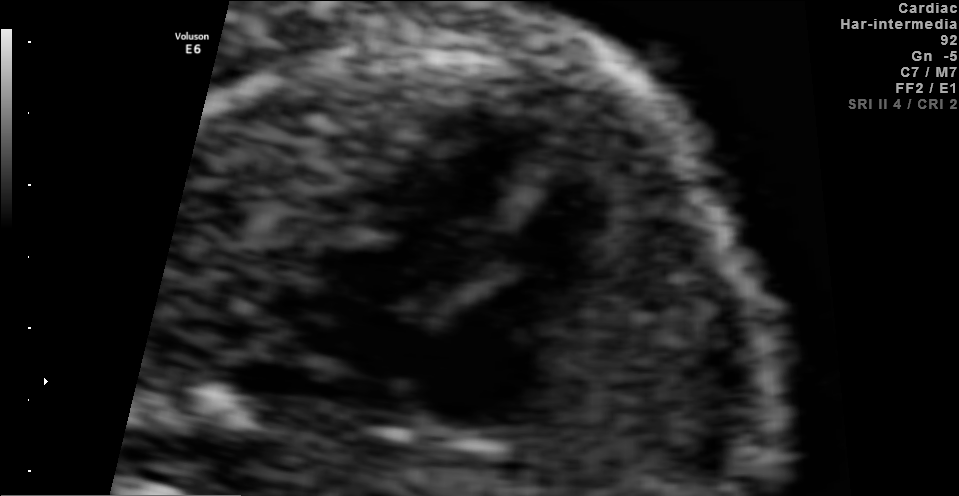
This is a 2D ultrasound frame. Does it show fetal abdomen, fetal brain, fetal femur, fetal thorax, maternal cervix, or other? If it's fetal brain and one of the three standard brain planes (trans-thalamic, trans-cerebellum, trans-ventricular), name which.

Fetal thorax